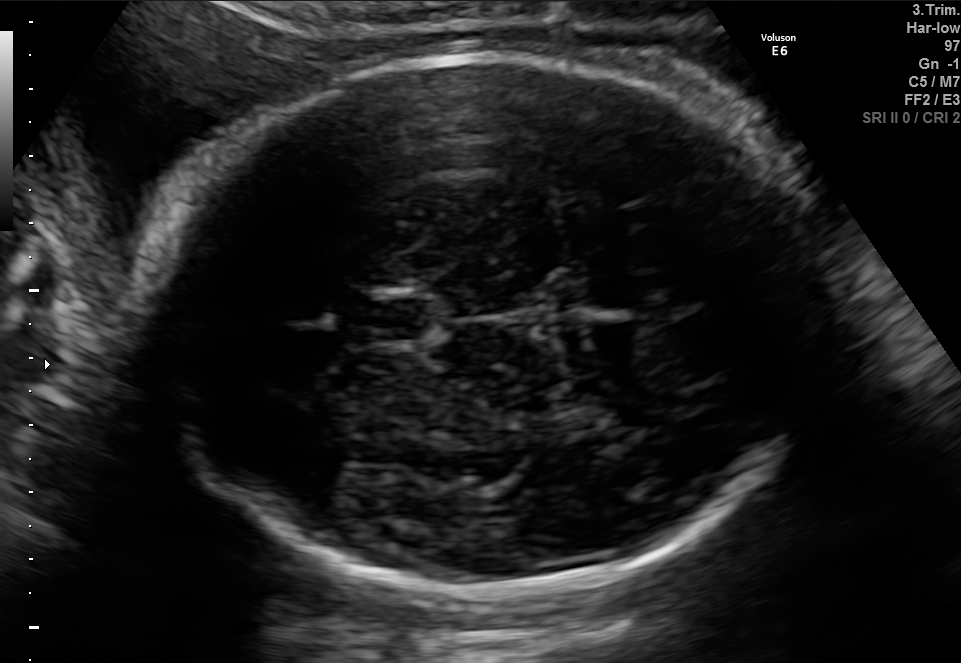
Fetal brain, trans-thalamic plane. Locate the fetal head.

Head: [155,55,822,586]